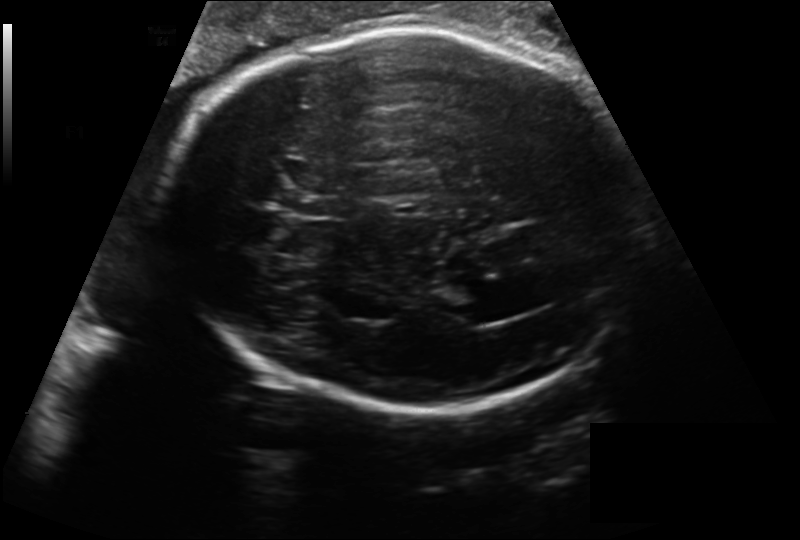
Fetal head ultrasound. Image width: 174.3 mm. Locate the lateral ventricle.

Lateral ventricle: [448,297,505,330]